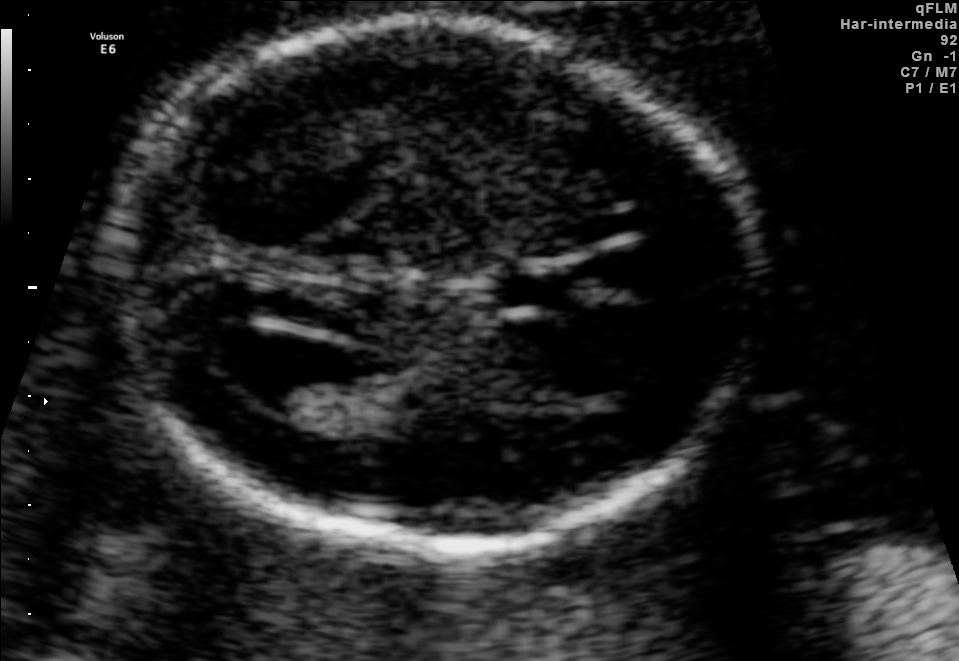
In this fetal brain, trans-ventricular plane, give the bounding box of the lateral ventricle.

[203,313,342,422]